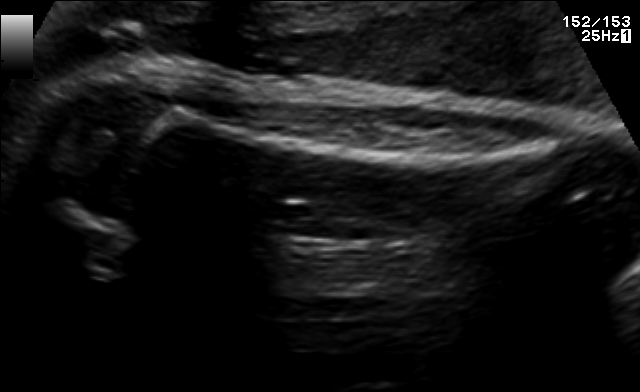
Identify the standard plane in this ultrasound image: fetal abdomen, fetal brain, fetal femur, fetal thorax, maternal cervix, or other. If it's fetal brain and one of the three standard brain planes (trans-thalamic, trans-cerebellum, trans-ventricular), name which.

Fetal femur